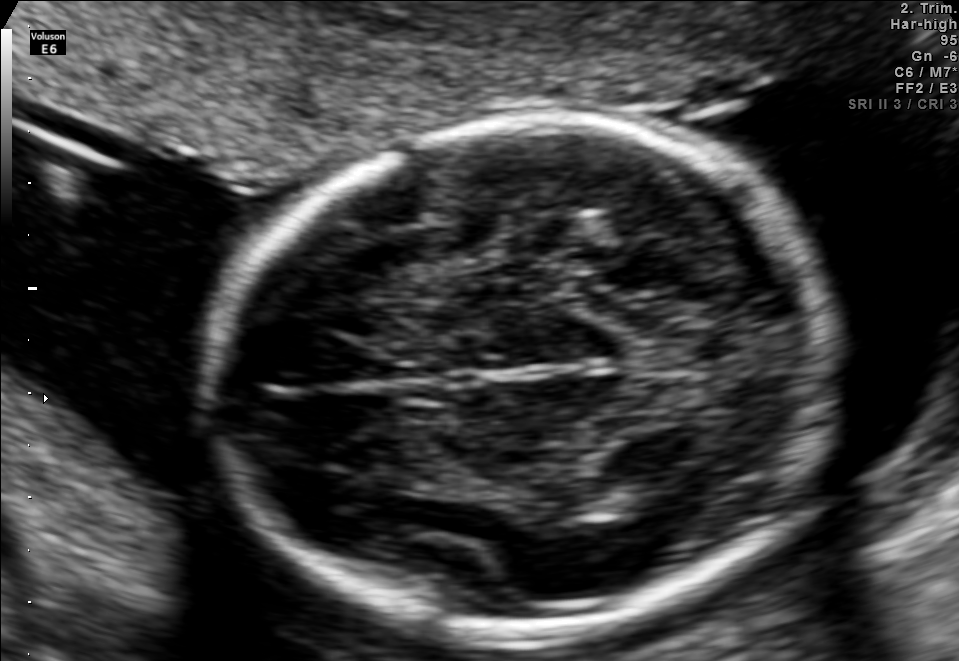
In this fetal brain, trans-thalamic plane, give bounding boxes for the head outline, cavum septum pellucidum (CSP), and lateral ventricle (LV), where visible.

Head: [211,118,830,633]